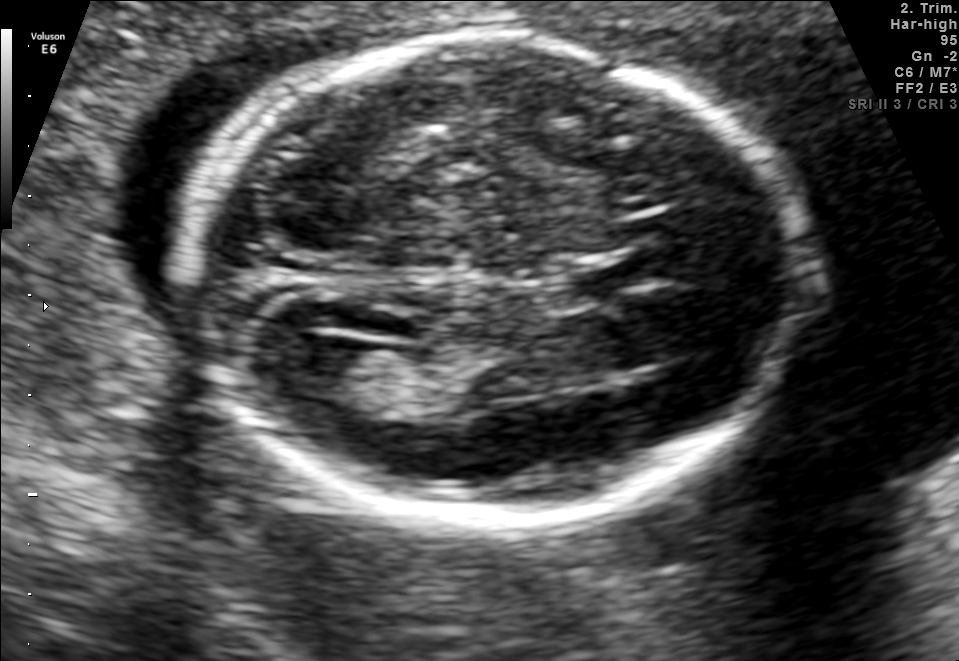
In this fetal brain, trans-ventricular plane, give the bounding box of the fetal head.

[173,30,822,533]